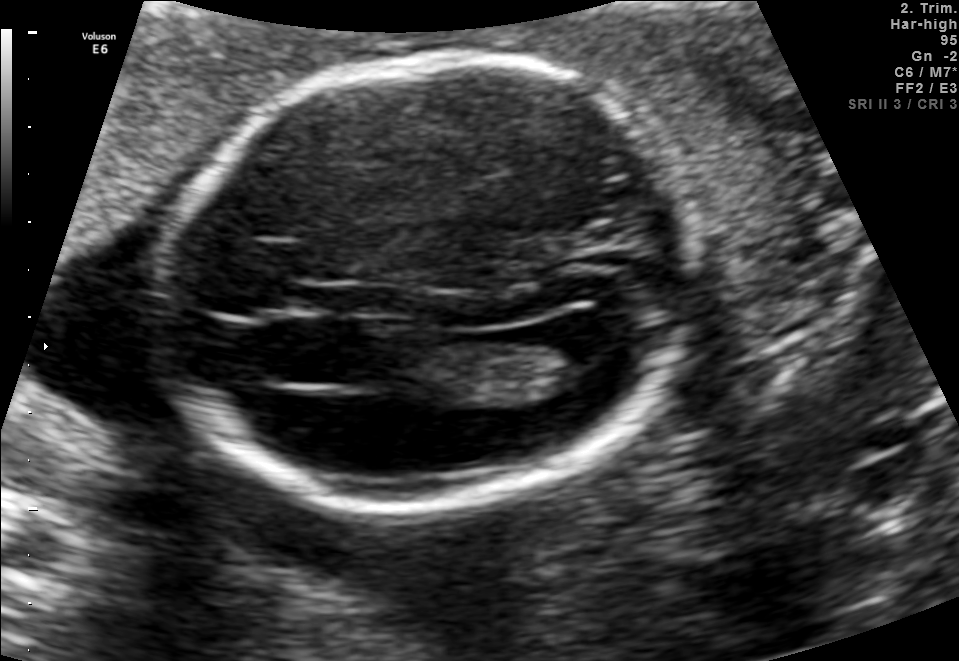
In this fetal brain, trans-ventricular plane, give bounding boxes for the head outline, cavum septum pellucidum (CSP), and lateral ventricle (LV), where visible.

Head: [147,48,708,527]